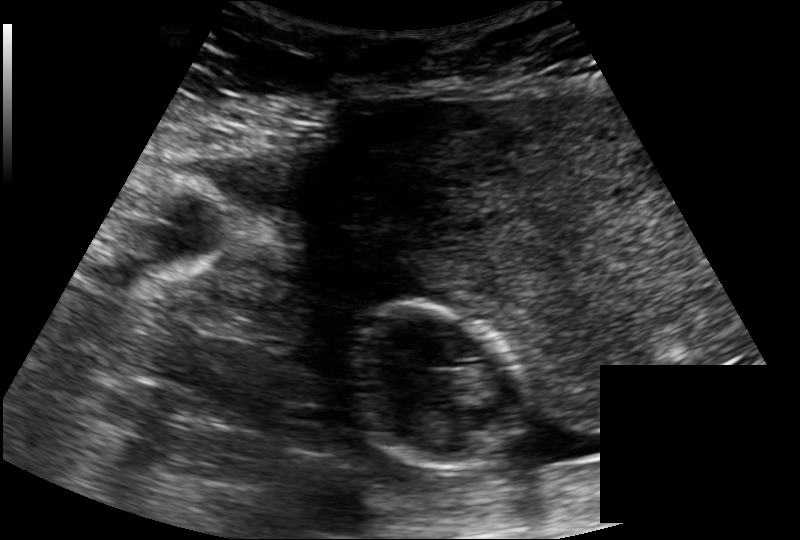
What is the fetal head circumference? Image width is 136.5 mm.

98.2 mm